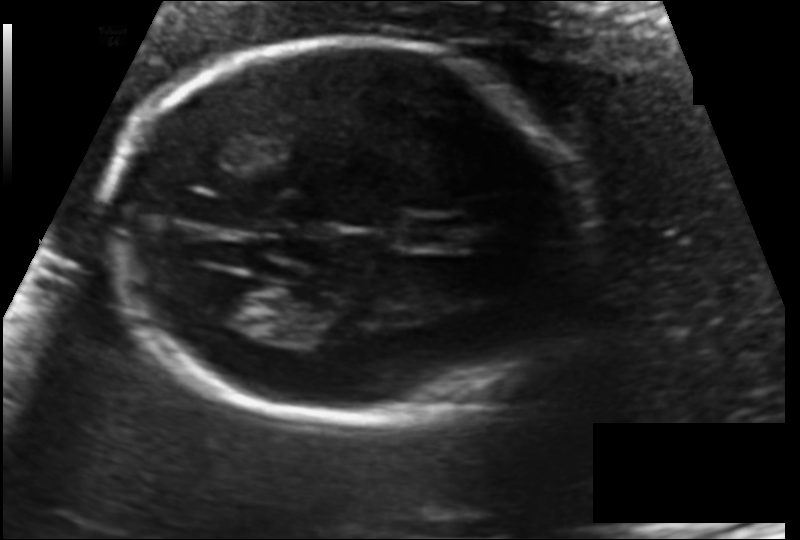
What is the fetal head circumference? Image width is 97.9 mm.

170.2 mm